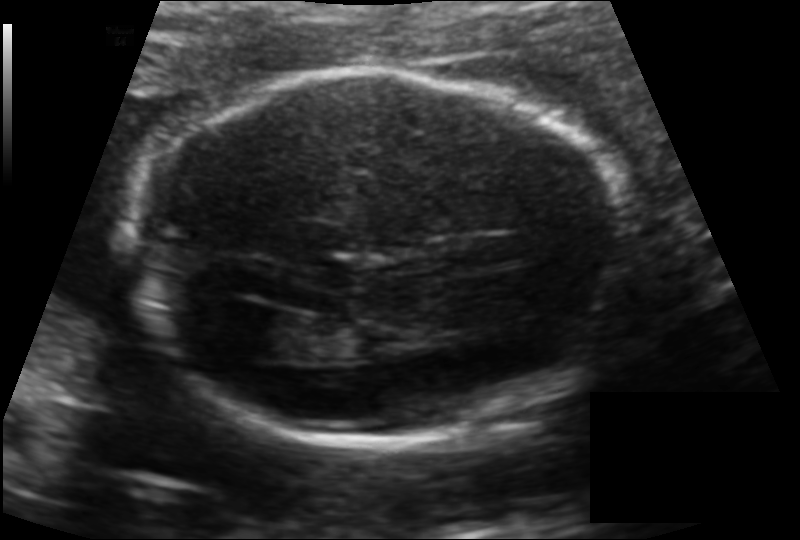
From this fetal ultrasound, estimate the head circumference (image width 107.1 mm).

Head circumference: 189.3 mm.